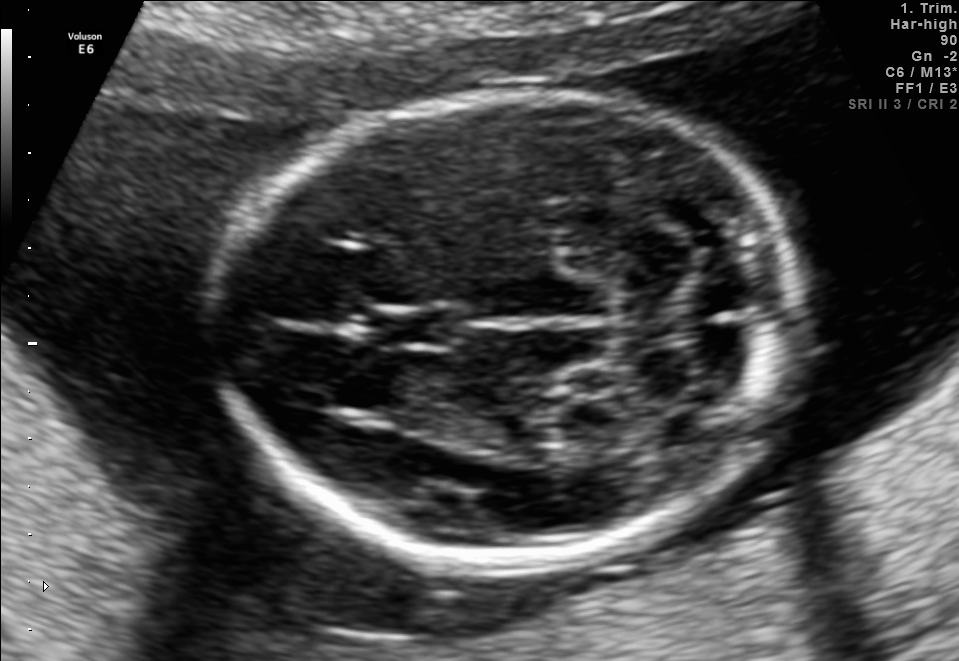
In this fetal brain, trans-cerebellum plane, give bounding boxes for the head outline, cavum septum pellucidum (CSP), and lateral ventricle (LV), where visible.

Head: [226,91,795,564]
CSP: [378,307,462,348]